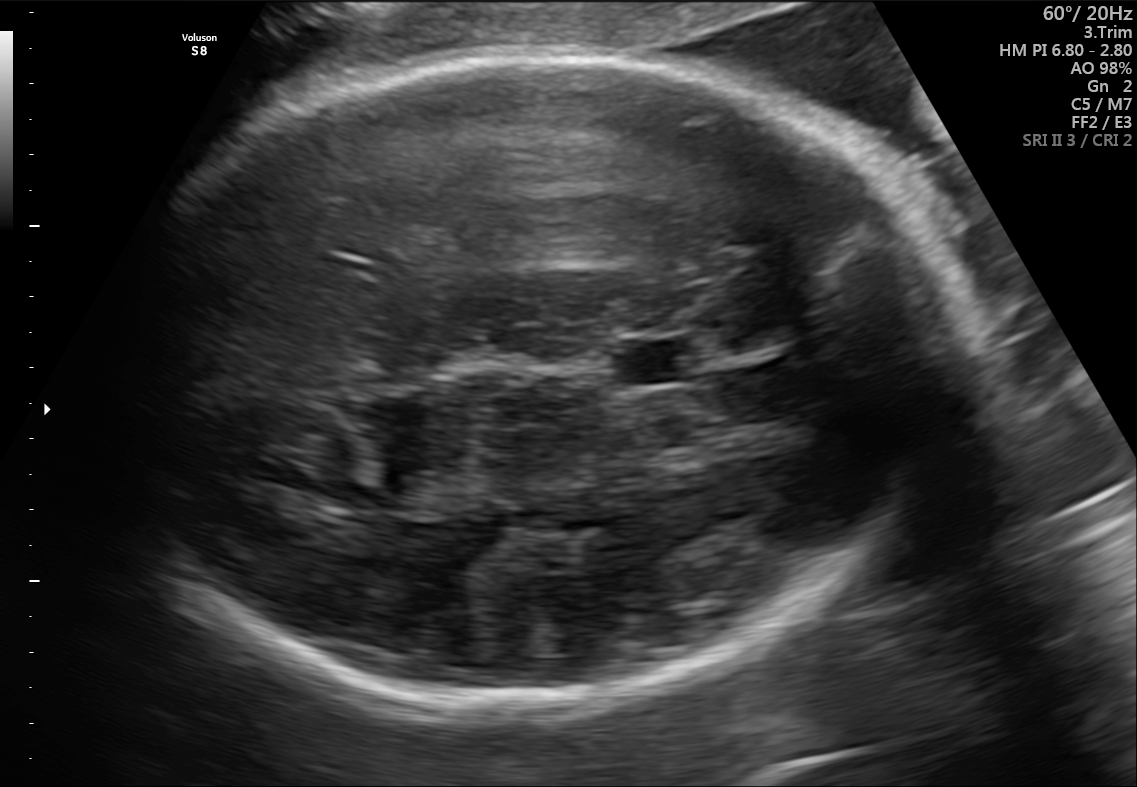
Fetal brain, trans-thalamic plane. Locate the fetal head and, if visible, the cavum septum pellucidum (CSP) and lateral ventricle (LV). Give bounding boxes as [x1,y1,x2,y2].

Head: [106,54,951,702]
CSP: [614,336,706,388]